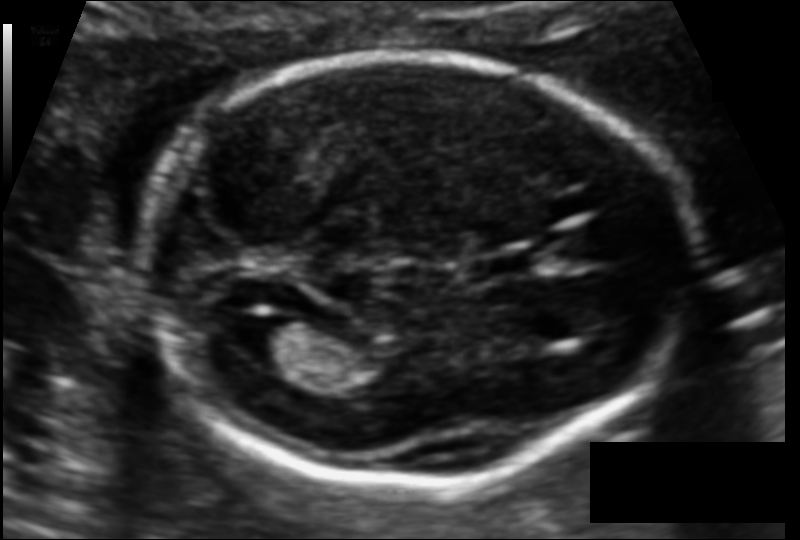
Fetal head ultrasound. Image width: 85.1 mm. Locate the fetal head and, if visible, the cavum septum pellucidum (CSP) and lateral ventricle (LV). Give bounding boxes as [x1,y1,x2,y2].

Head: [139,56,696,482]
CSP: [477,246,538,285]
Lateral ventricle: [229,310,306,370]